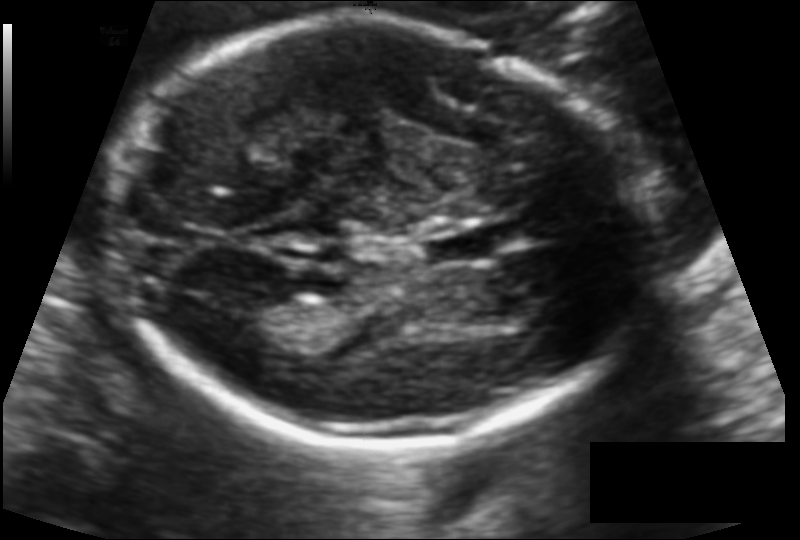
Measure the fetal head circumference shown in this ultrasound image. Image width: 90.9 mm.

Head circumference: 179.2 mm.